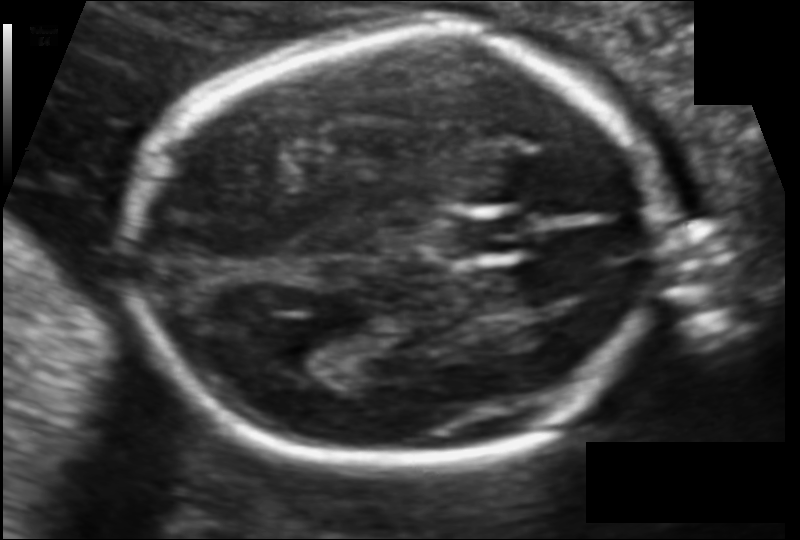
Fetal head ultrasound. Image width: 84.9 mm. Locate the lateral ventricle.

Lateral ventricle: [266,319,349,367]